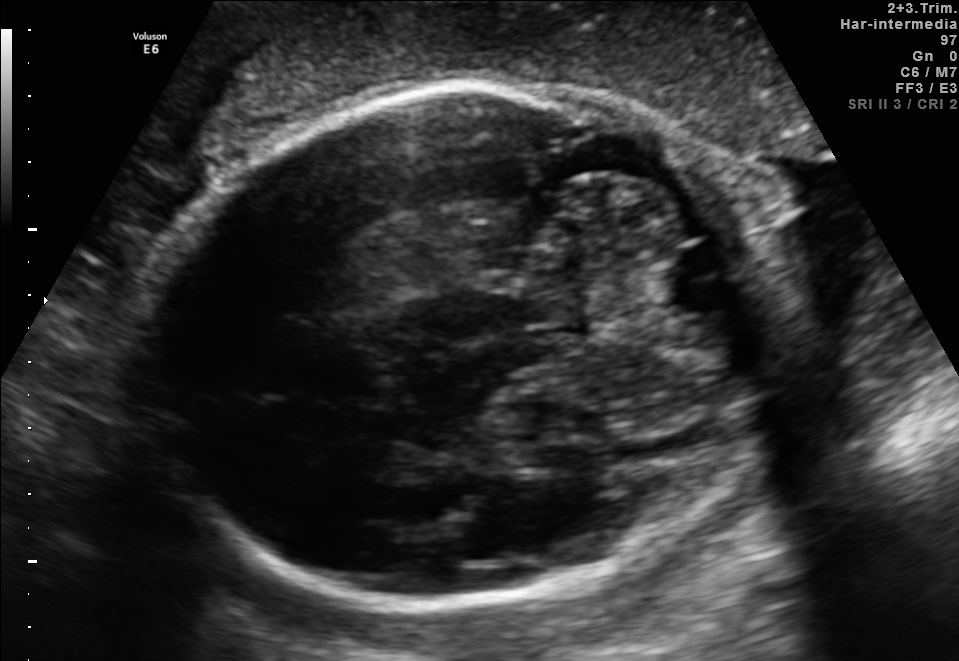
In this fetal brain, trans-cerebellum plane, give bounding boxes for the head outline, cavum septum pellucidum (CSP), and lateral ventricle (LV), where visible.

Head: [153,83,790,602]